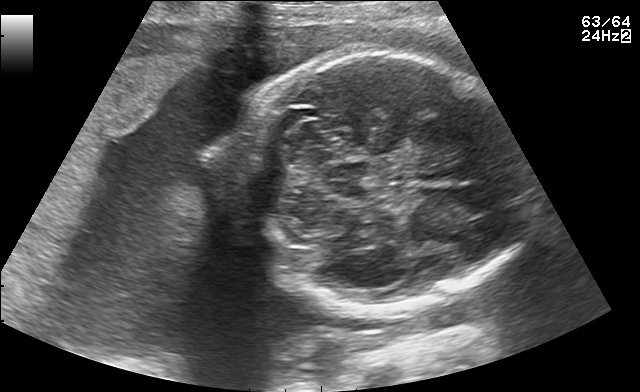
In this fetal brain, trans-cerebellum plane, give the bounding box of the fetal head.

[234,54,521,313]